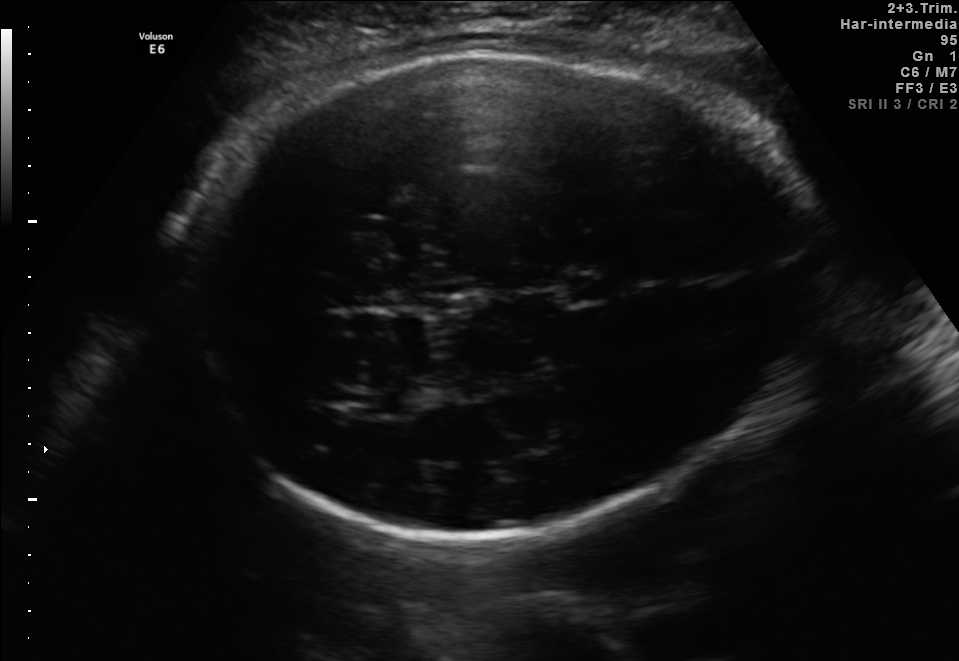
Fetal brain, trans-thalamic plane. Locate the cavum septum pellucidum.

CSP: [566,274,611,304]